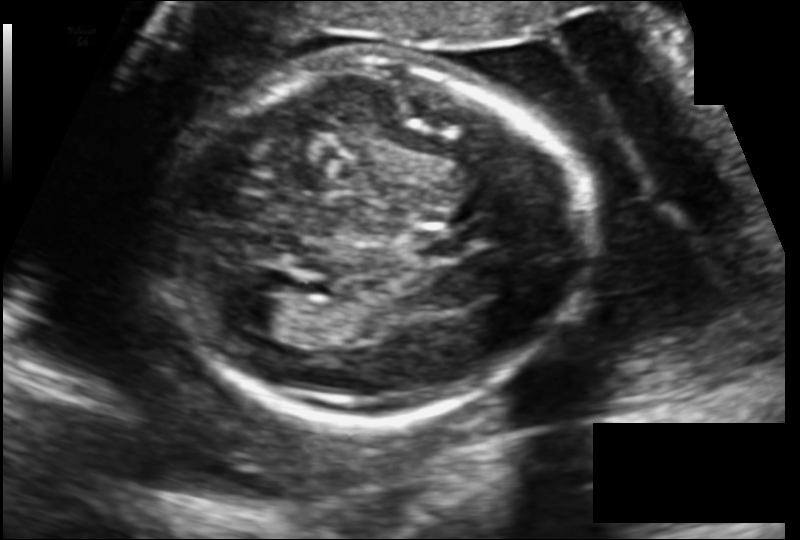
Fetal head ultrasound. Image width: 110.0 mm. Where is the lateral ventricle?

Lateral ventricle bounding box: [224,291,290,335]